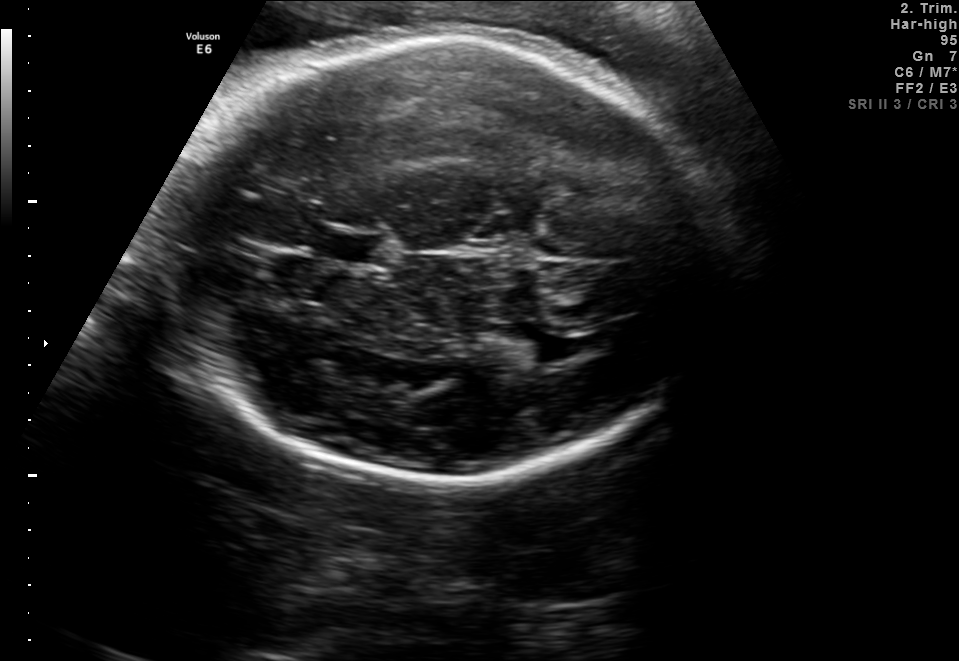
Fetal brain, trans-thalamic plane. Locate the cavum septum pellucidum.

CSP: [323,228,381,265]